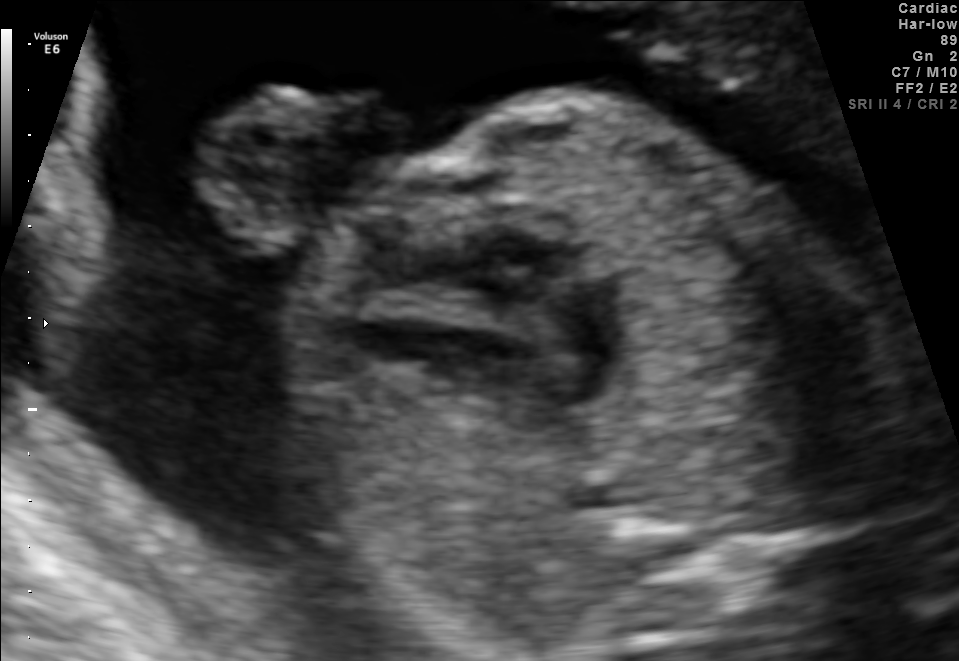
This is a 2D ultrasound frame. Does it show fetal abdomen, fetal brain, fetal femur, fetal thorax, maternal cervix, or other? If it's fetal brain and one of the three standard brain planes (trans-thalamic, trans-cerebellum, trans-ventricular), name which.

Other